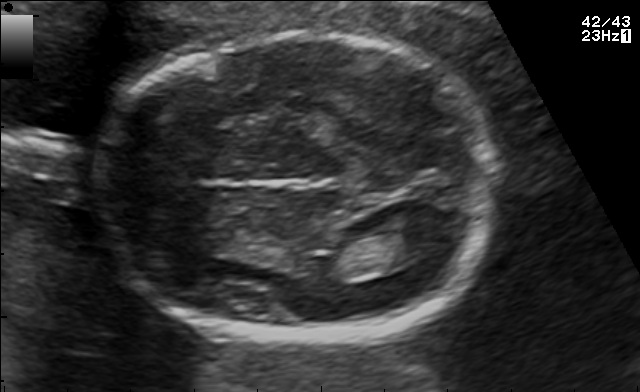
Fetal brain, trans-thalamic plane. Locate the fetal head.

Head: [98,35,497,339]